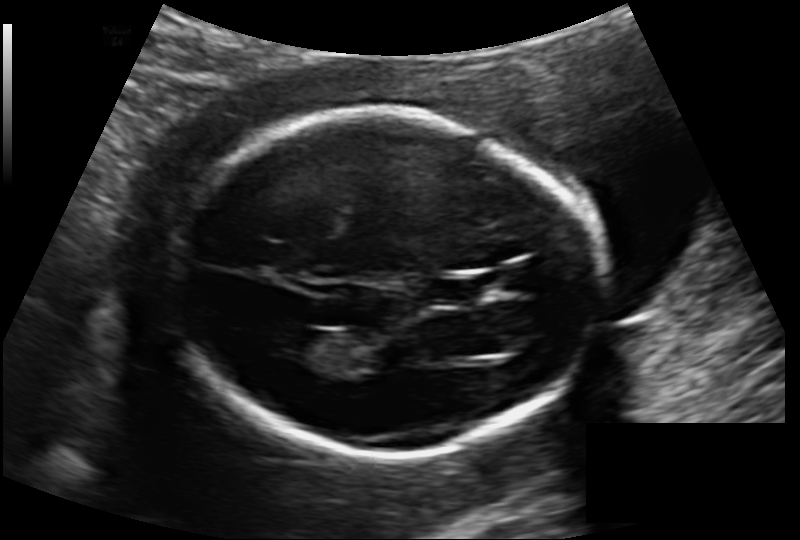
Estimate the fetal head circumference from this 2D ultrasound. Image width: 106.3 mm.

Head circumference: 166.8 mm.